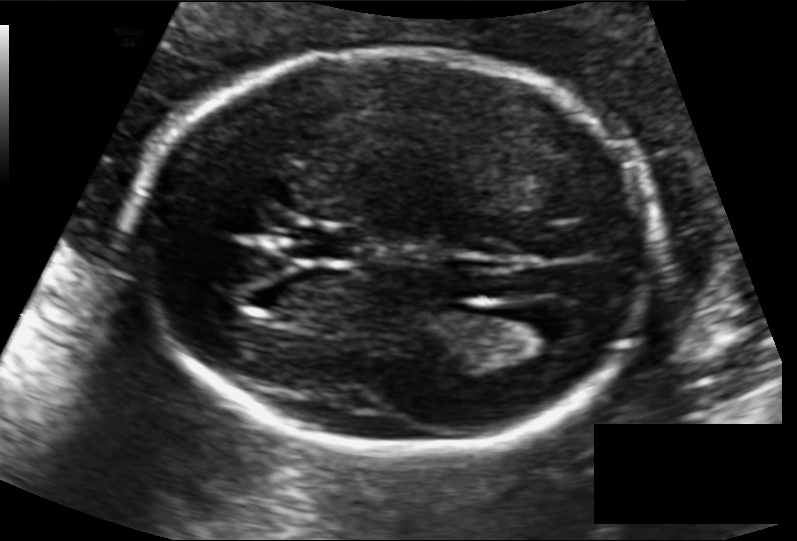
Fetal head ultrasound. Image width: 94.0 mm. Locate the fetal head.

Head: [124,49,653,458]